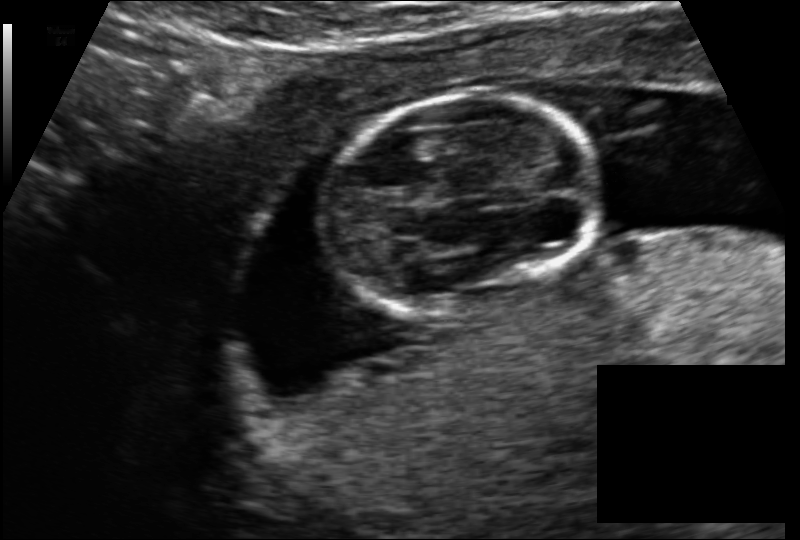
Estimate the fetal head circumference from this 2D ultrasound. Image width: 91.1 mm.

Head circumference: 94.3 mm.